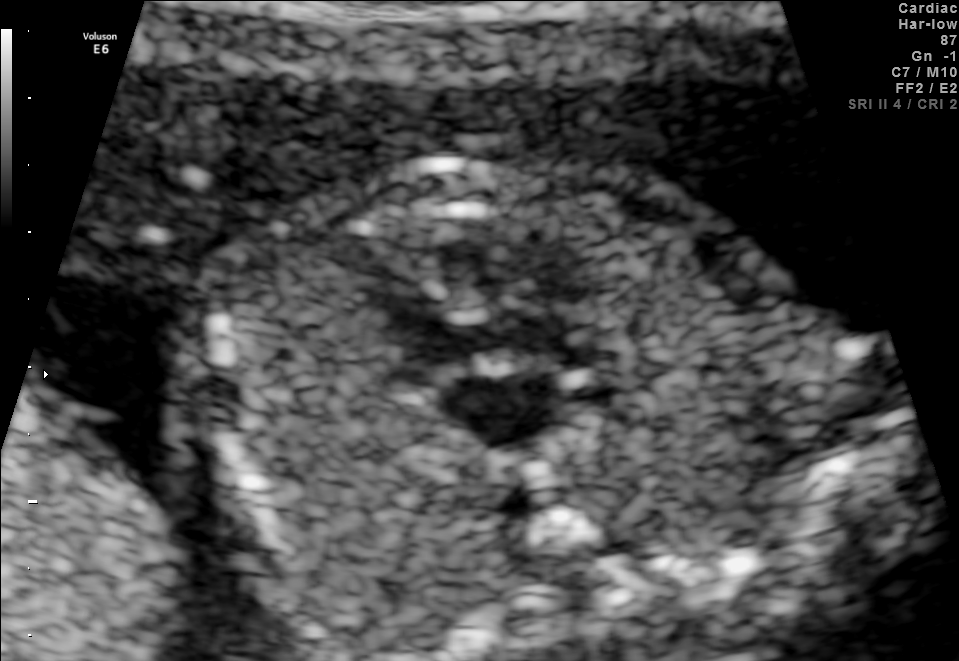
Which standard ultrasound plane is shown: fetal abdomen, fetal brain, fetal femur, fetal thorax, maternal cervix, or other? If it's fetal brain and one of the three standard brain planes (trans-thalamic, trans-cerebellum, trans-ventricular), name which.

Other